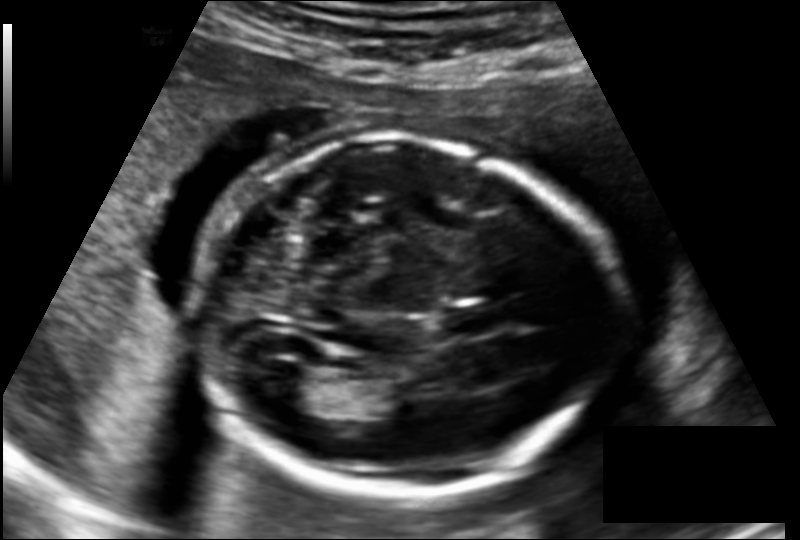
In this fetal head ultrasound, give the bounding box of the fetal head. Image width: 115.9 mm.

[196,141,621,498]